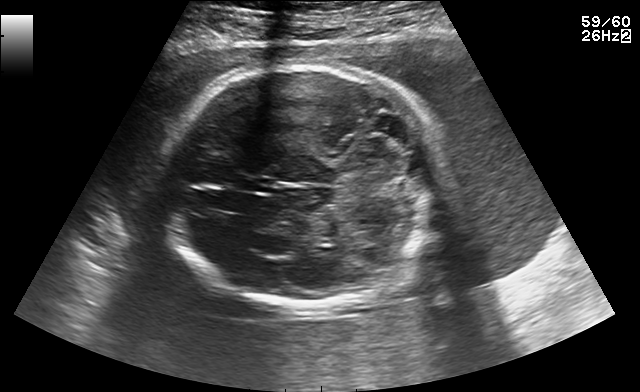
Fetal brain, trans-cerebellum plane. Where is the fetal head?

Head bounding box: [161,65,448,306]